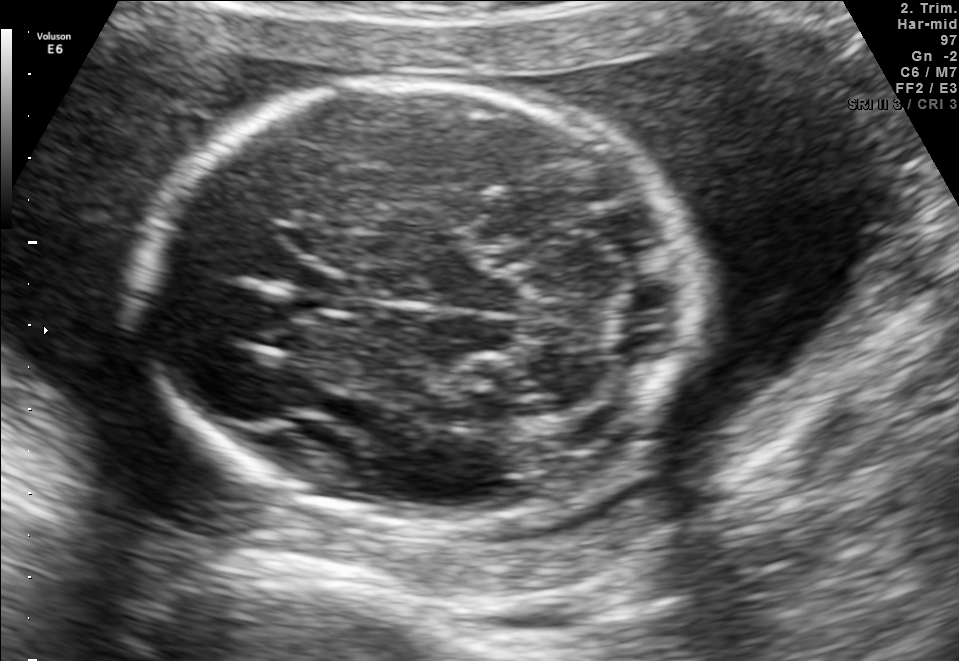
In this fetal brain, trans-cerebellum plane, give the bounding box of the fetal head.

[142,77,691,528]